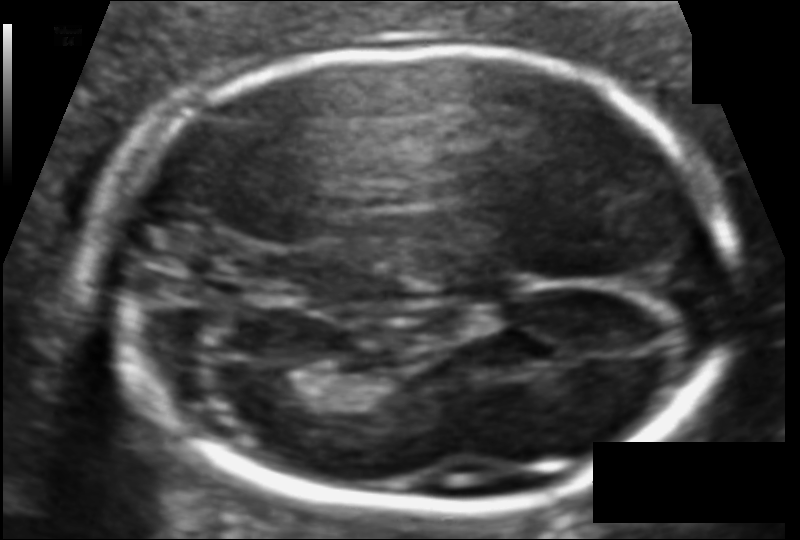
What is the fetal head circumference? Image width is 76.5 mm.

170.9 mm